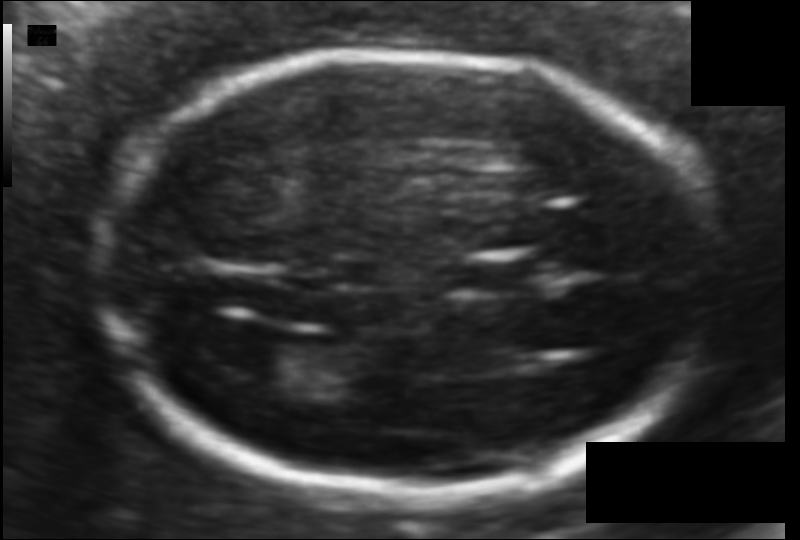
Fetal head ultrasound. Image width: 75.4 mm. Where is the cavum septum pellucidum?

CSP bounding box: [470,256,541,294]